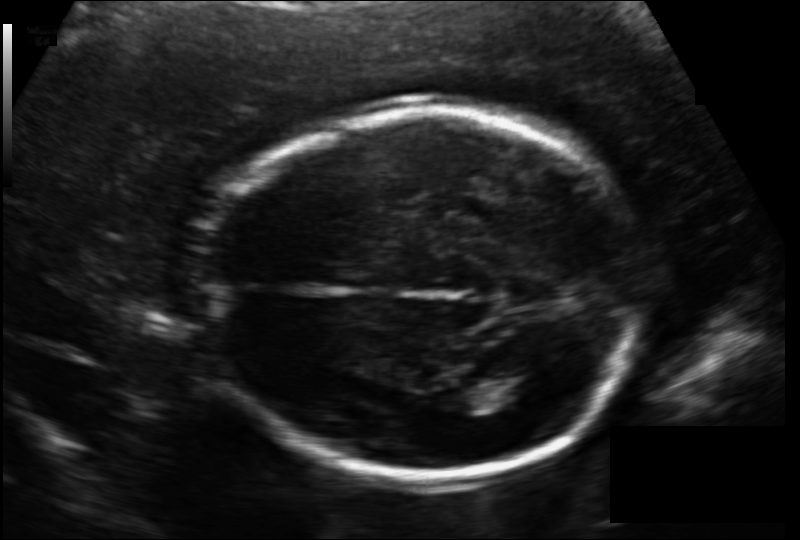
In this fetal head ultrasound, give the bounding box of the lateral ventricle. Image width: 106.6 mm.

[469,360,541,410]